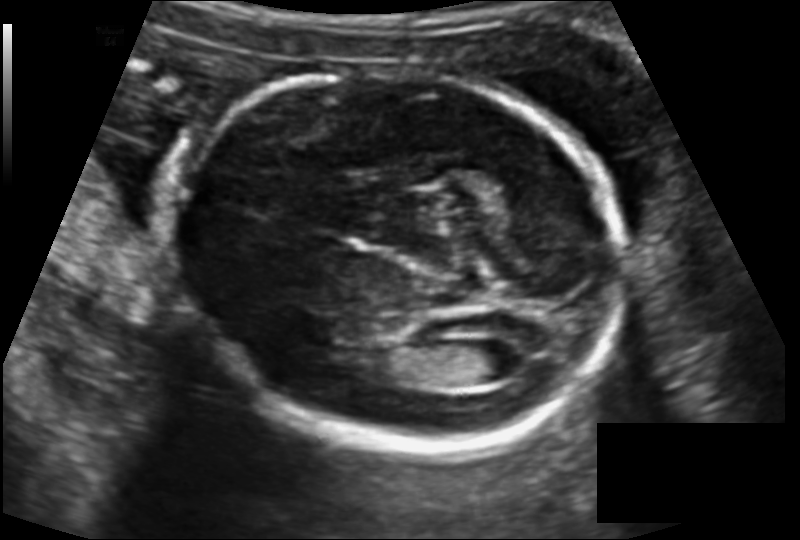
Estimate the fetal head circumference from this 2D ultrasound. Image width: 103.4 mm.

Head circumference: 173.9 mm.